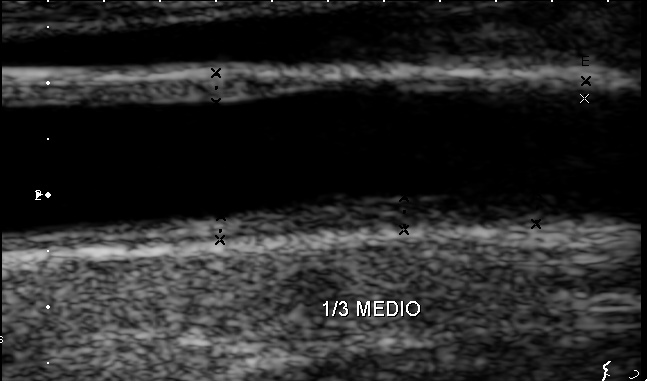
Which standard ultrasound plane is shown: fetal abdomen, fetal brain, fetal femur, fetal thorax, maternal cervix, or other? If it's fetal brain and one of the three standard brain planes (trans-thalamic, trans-cerebellum, trans-ventricular), name which.

Other